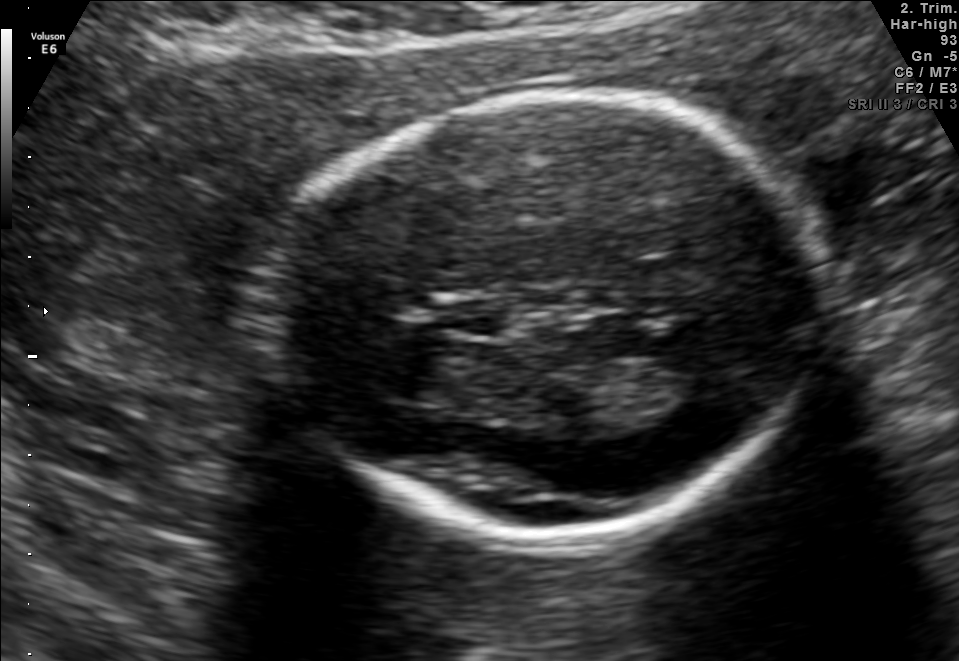
In this fetal brain, trans-thalamic plane, give the bounding box of the cavum septum pellucidum.

[444,299,514,336]